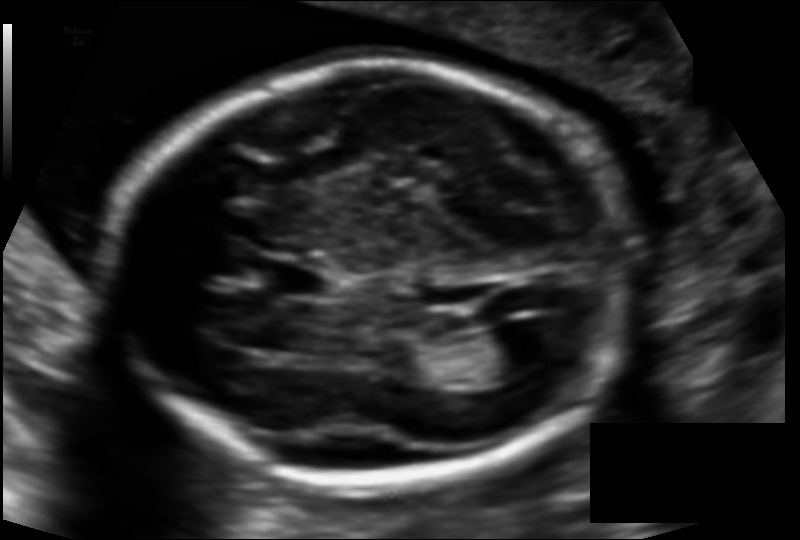
Fetal head ultrasound. Image width: 96.7 mm. Give [x1,y1,x2,y2] bounding boxes for each visible structure among: fetal head, CSP, LV.

Head: [110,63,626,484]
CSP: [259,256,330,300]
Lateral ventricle: [467,318,554,385]